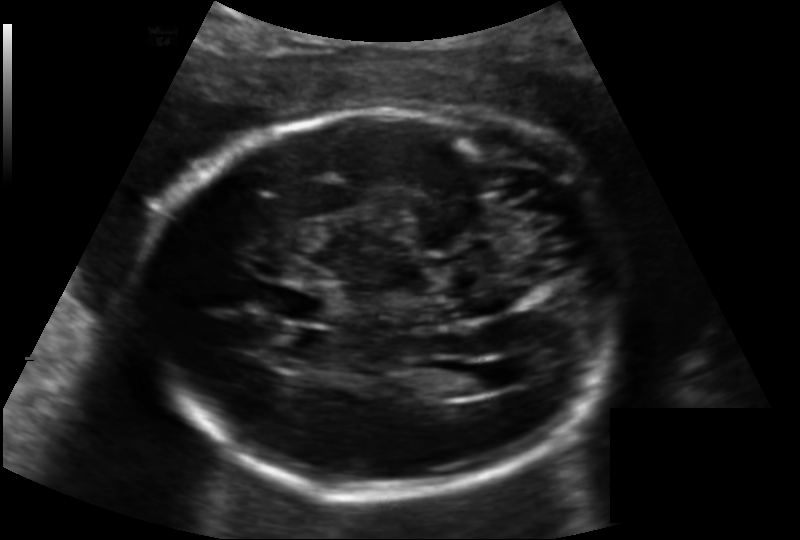
From this fetal ultrasound, estimate the head circumference (image width 126.5 mm).

Head circumference: 225.4 mm.